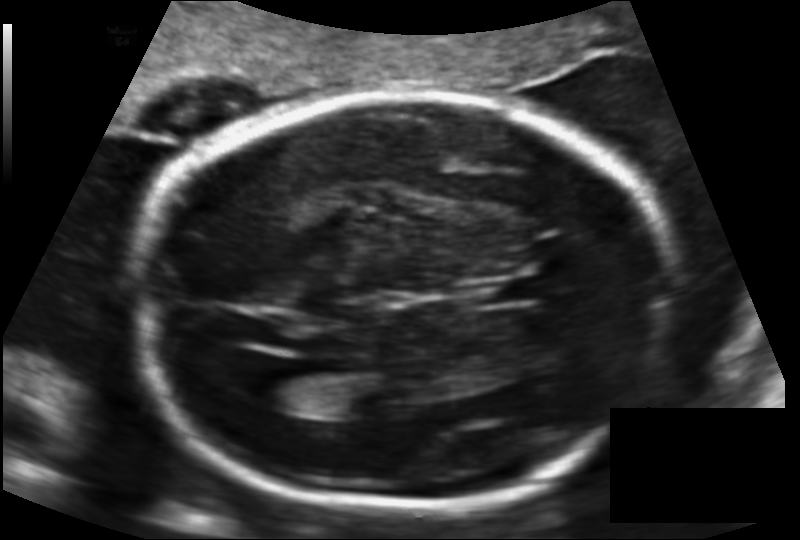
Fetal head ultrasound. Image width: 113.0 mm. Locate the fetal head.

Head: [131,96,677,508]